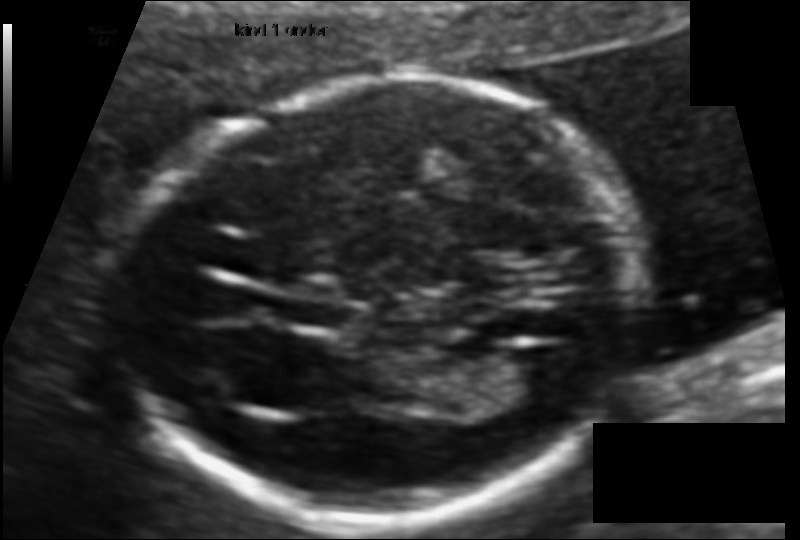
Measure the fetal head circumference shown in this ultrasound image. Image width: 75.7 mm.

Head circumference: 148.9 mm.